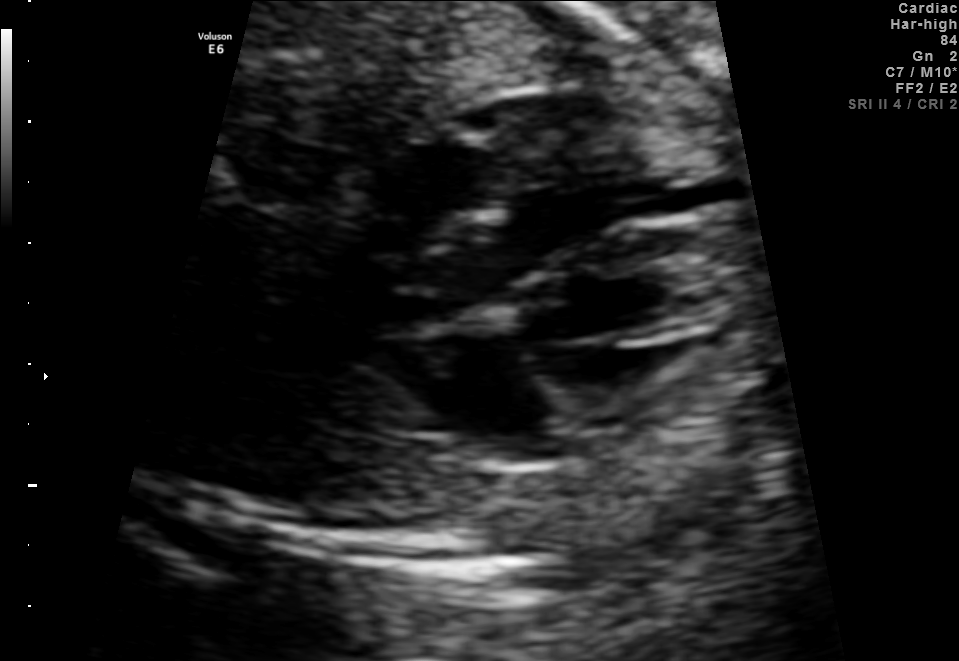
Classify this ultrasound image as one of these — fetal abdomen, fetal brain, fetal femur, fetal thorax, maternal cervix, or other. If it's fetal brain and one of the three standard brain planes (trans-thalamic, trans-cerebellum, trans-ventricular), name which.

Fetal thorax